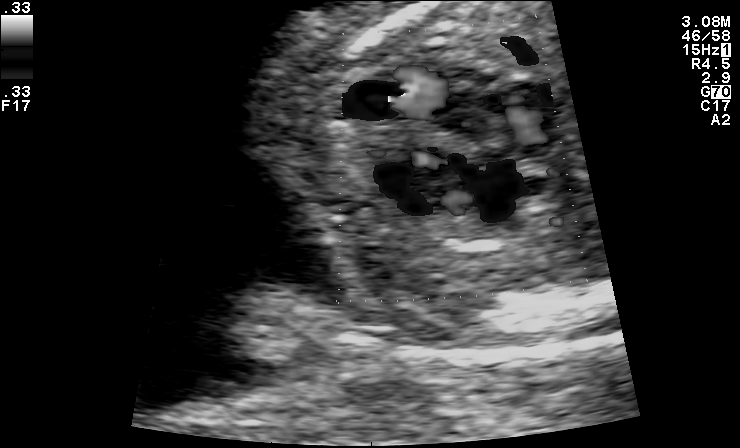
Identify the standard plane in this ultrasound image: fetal abdomen, fetal brain, fetal femur, fetal thorax, maternal cervix, or other. If it's fetal brain and one of the three standard brain planes (trans-thalamic, trans-cerebellum, trans-ventricular), name which.

Other